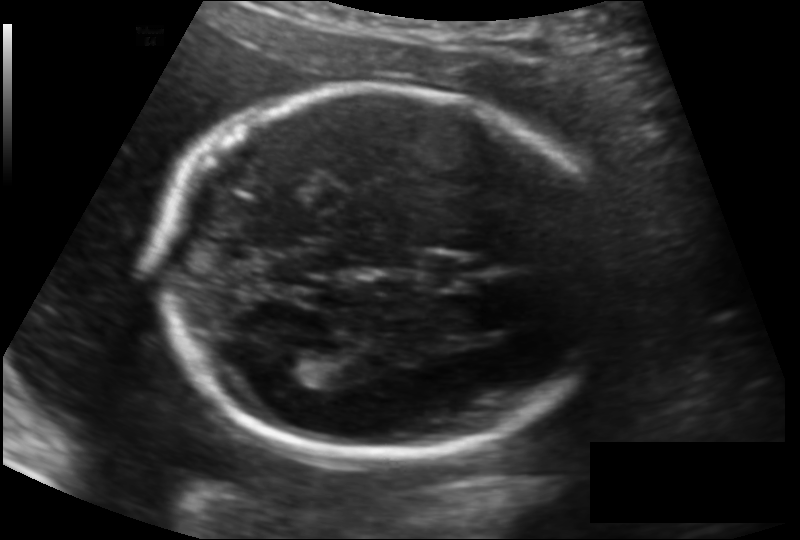
Fetal head ultrasound. Image width: 107.5 mm. Where is the lateral ventricle?

Lateral ventricle bounding box: [270,345,335,390]